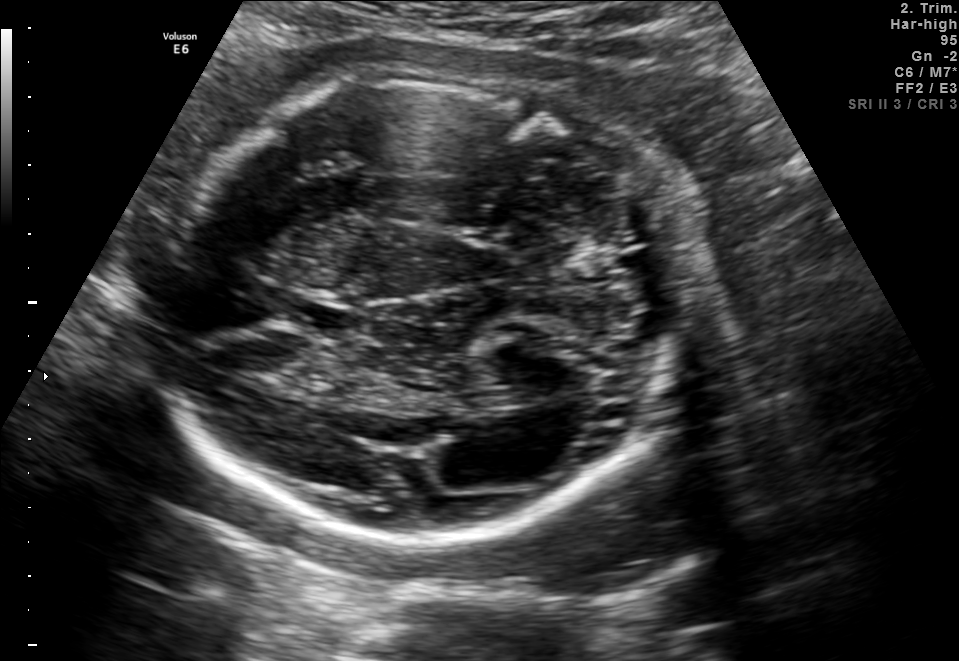
Fetal brain, trans-thalamic plane. Where is the cavum septum pellucidum?

CSP bounding box: [290,300,359,341]